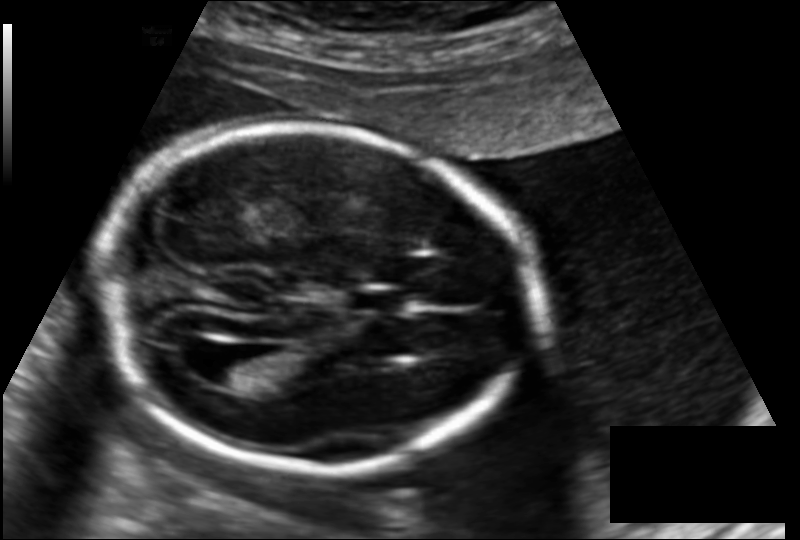
What is the fetal head circumference? Image width is 115.9 mm.

184.1 mm